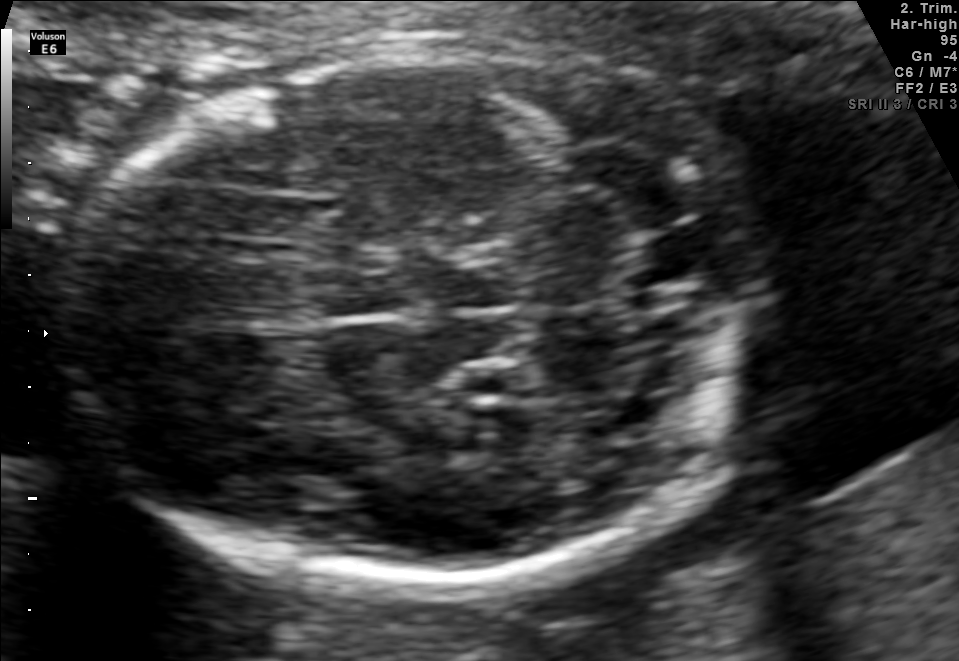
Fetal brain, trans-cerebellum plane. Locate the fetal head.

Head: [69,49,764,592]